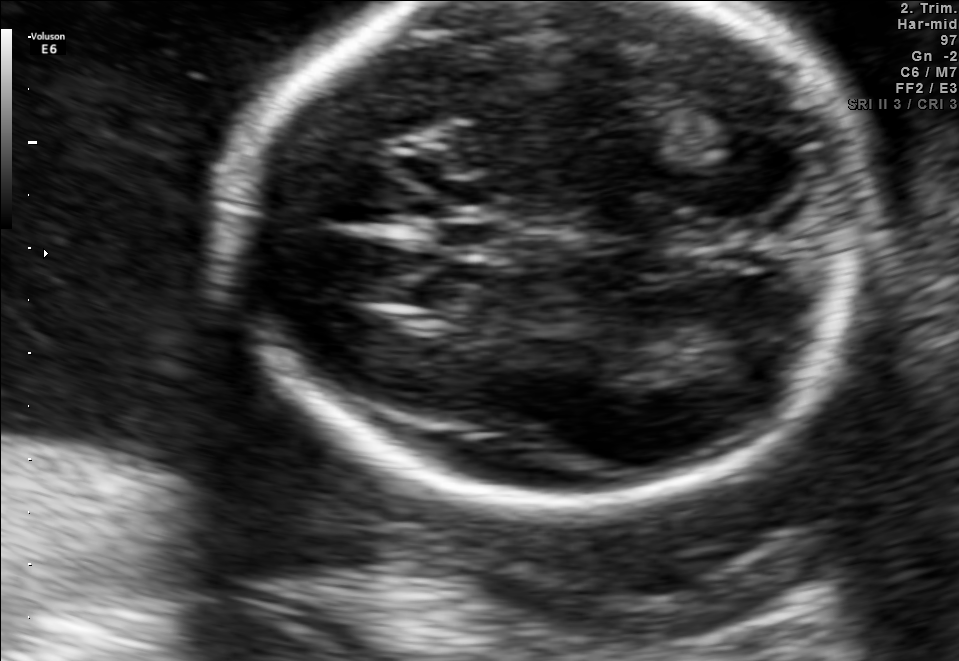
Fetal brain, trans-thalamic plane. Locate the fetal head.

Head: [222,2,867,503]